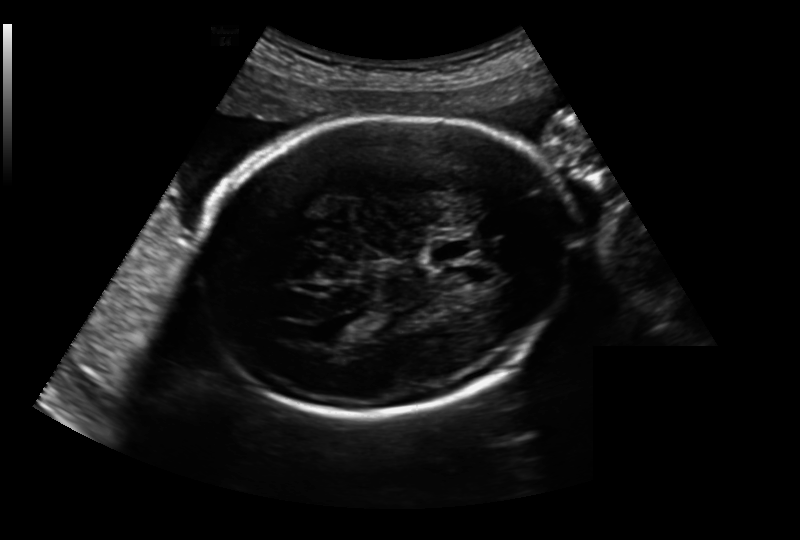
In this fetal head ultrasound, give the bounding box of the cavum septum pellucidum. Image width: 170.6 mm.

[425,232,479,269]